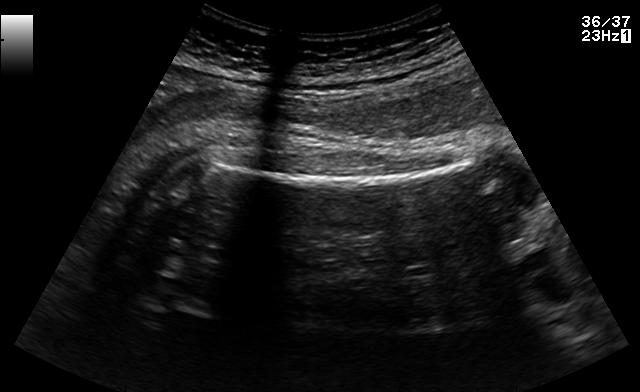
This is a 2D ultrasound frame. Does it show fetal abdomen, fetal brain, fetal femur, fetal thorax, maternal cervix, or other? If it's fetal brain and one of the three standard brain planes (trans-thalamic, trans-cerebellum, trans-ventricular), name which.

Fetal femur